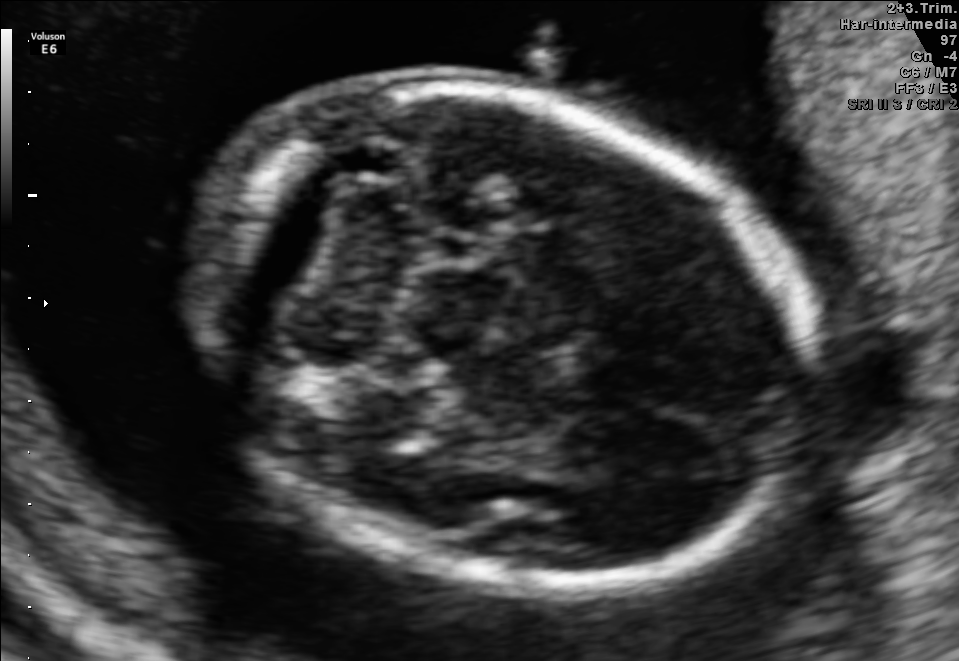
In this fetal brain, trans-cerebellum plane, give bounding boxes for the head outline, cavum septum pellucidum (CSP), and lateral ventricle (LV), where visible.

Head: [195,82,804,597]